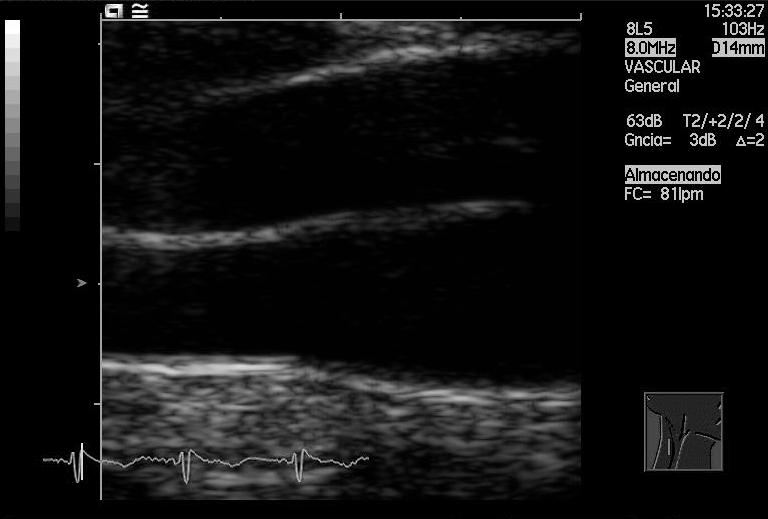
This is a 2D ultrasound frame. Does it show fetal abdomen, fetal brain, fetal femur, fetal thorax, maternal cervix, or other? If it's fetal brain and one of the three standard brain planes (trans-thalamic, trans-cerebellum, trans-ventricular), name which.

Other